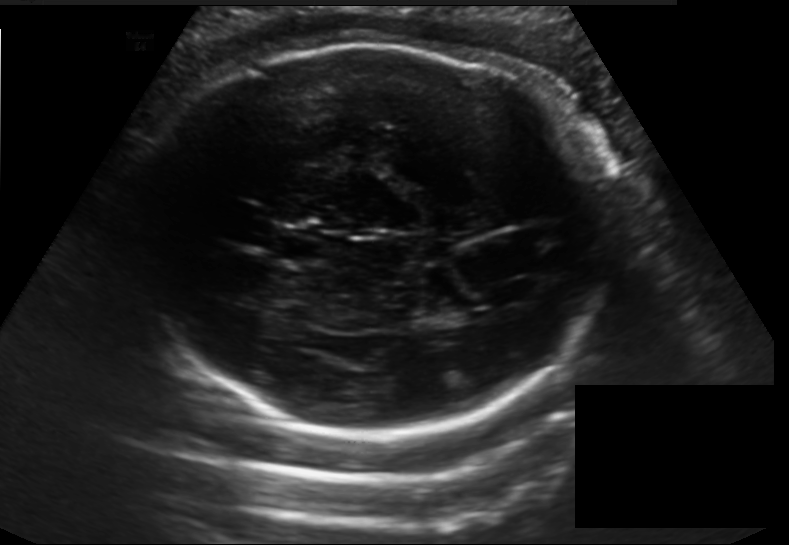
Estimate the fetal head circumference from this 2D ultrasound. Image width: 156.6 mm.

Head circumference: 283.5 mm.